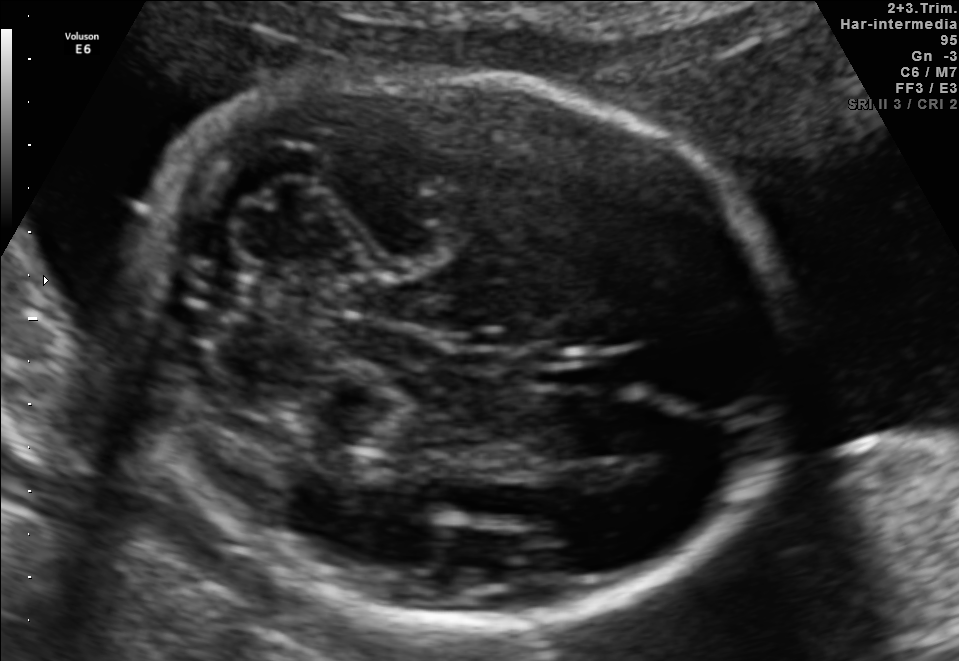
In this fetal brain, trans-cerebellum plane, give the bounding box of the fetal head.

[128,71,789,630]